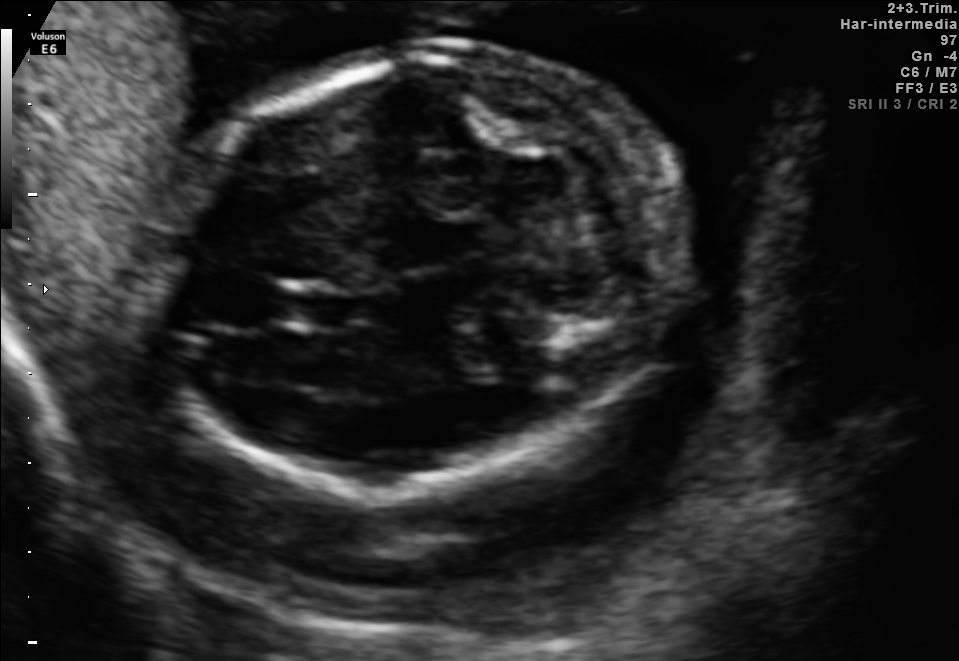
In this fetal brain, trans-cerebellum plane, give the bounding box of the cavum septum pellucidum.

[278,283,352,331]